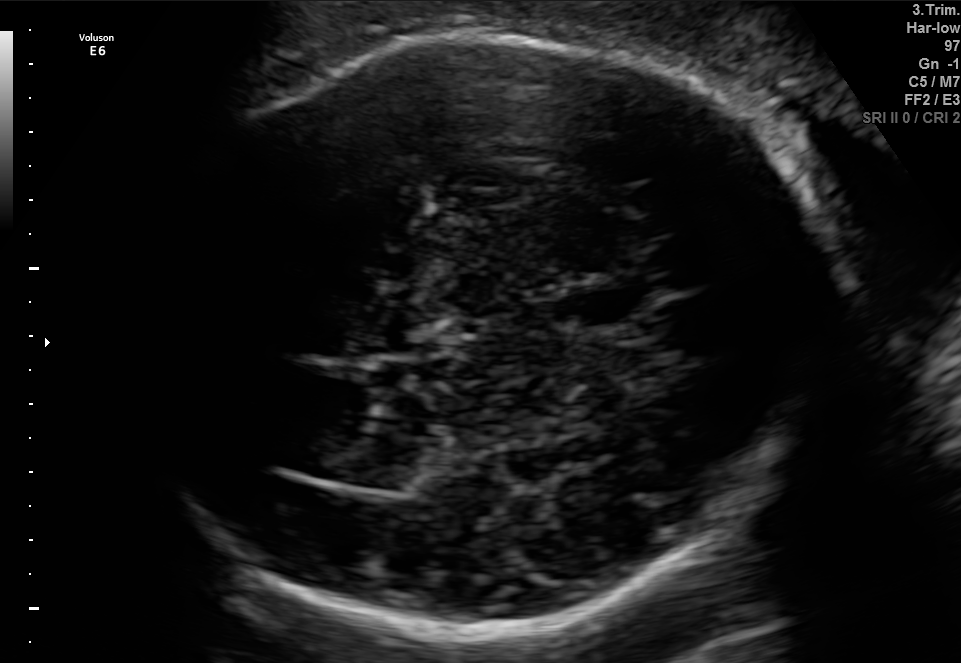
In this fetal brain, trans-thalamic plane, give the bounding box of the fetal head.

[140,33,831,634]